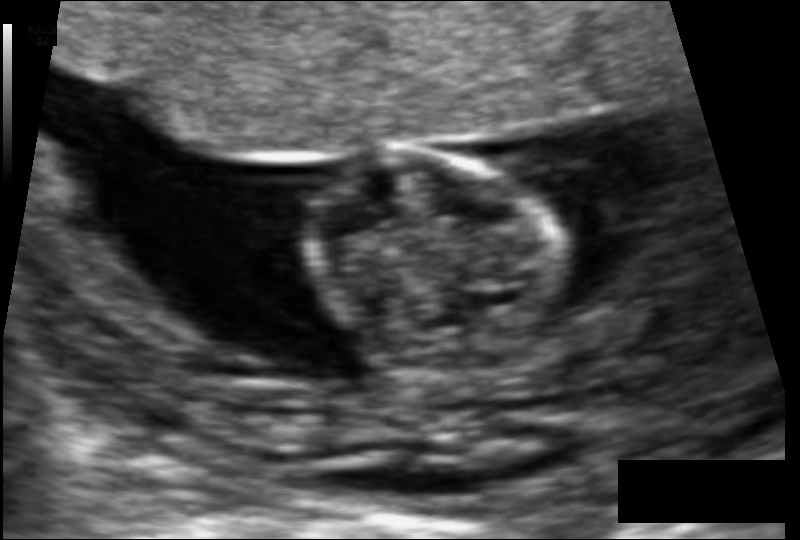
Measure the fetal head circumference shown in this ultrasound image. Image width: 63.2 mm.

Head circumference: 62.9 mm.